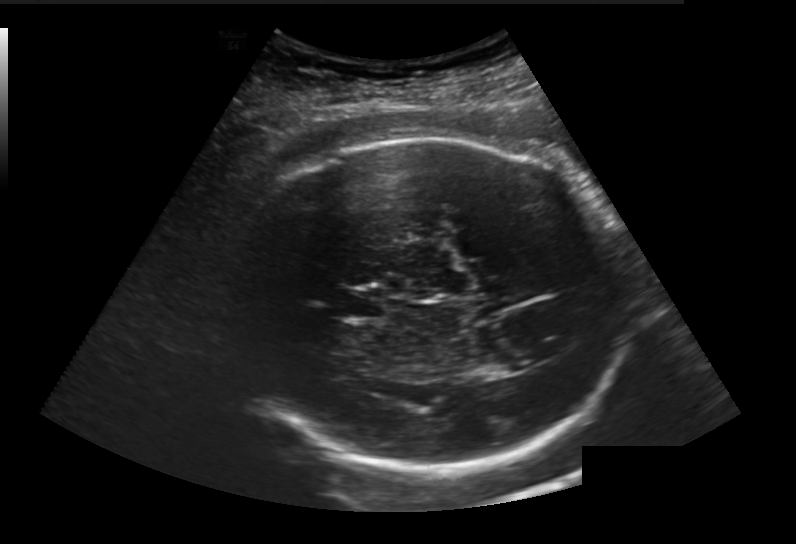
What is the fetal head circumference? Image width is 187.6 mm.

277.4 mm